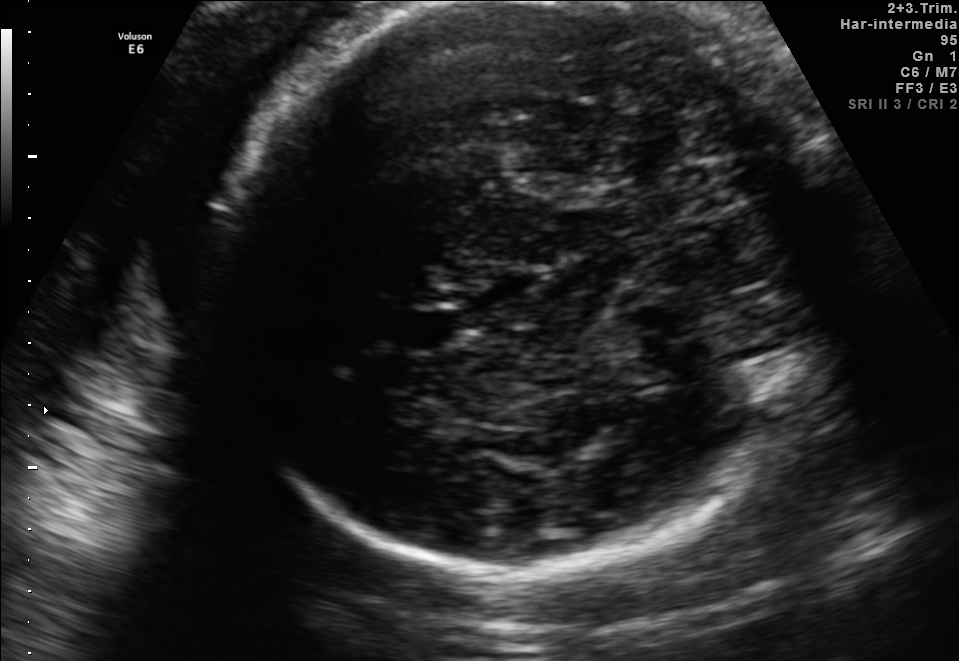
Fetal brain, trans-thalamic plane. Locate the cavum septum pellucidum.

CSP: [398,307,455,352]